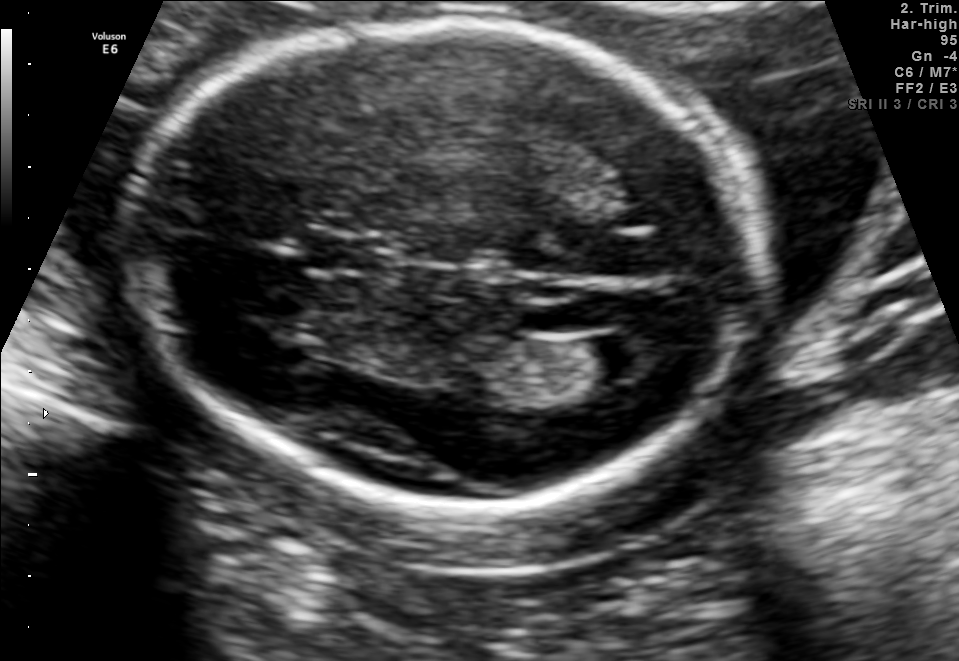
Fetal brain, trans-ventricular plane. Locate the fetal head and, if visible, the cavum septum pellucidum (CSP) and lateral ventricle (LV). Give bounding boxes as [x1,y1,x2,y2].

Head: [114,6,785,521]
CSP: [297,223,402,287]
Lateral ventricle: [583,319,667,387]